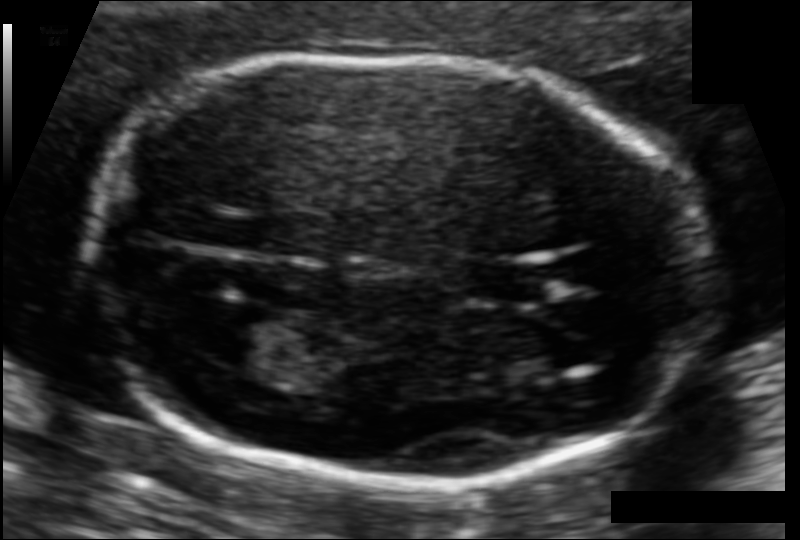
In this fetal head ultrasound, give the bounding box of the lateral ventricle. Image width: 73.9 mm.

[195,296,293,376]